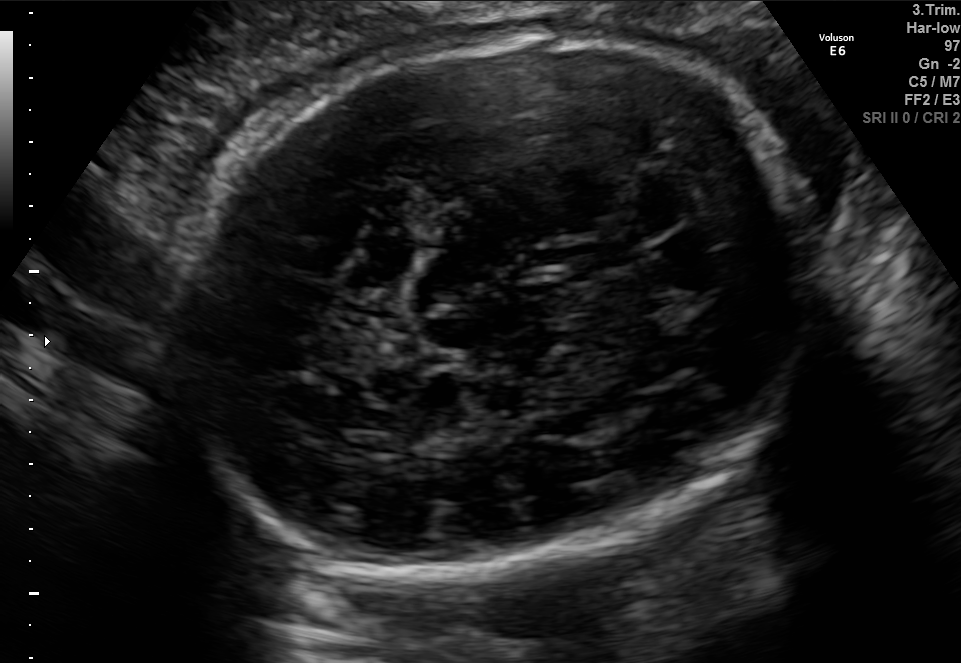
Fetal brain, trans-thalamic plane. Locate the fetal head and, if visible, the cavum septum pellucidum (CSP) and lateral ventricle (LV). Give bounding boxes as [x1,y1,x2,y2].

Head: [183,34,802,581]